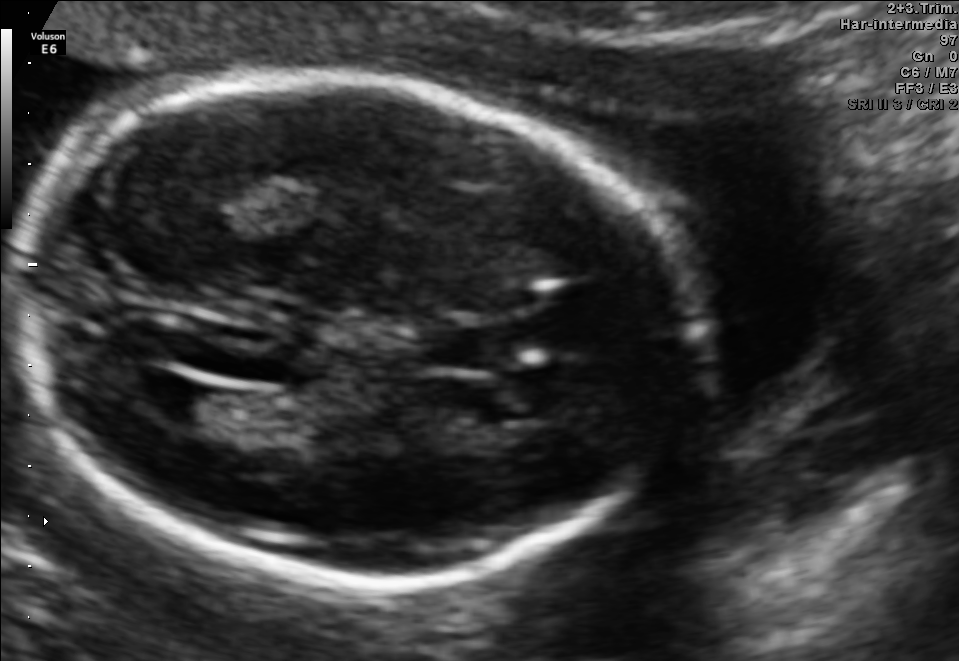
In this fetal brain, trans-ventricular plane, give the bounding box of the lateral ventricle.

[134,367,218,431]